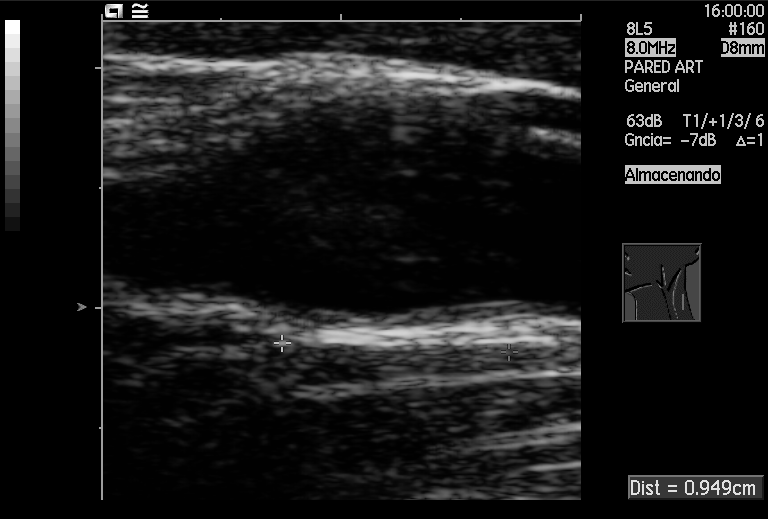
Classify this ultrasound image as one of these — fetal abdomen, fetal brain, fetal femur, fetal thorax, maternal cervix, or other. If it's fetal brain and one of the three standard brain planes (trans-thalamic, trans-cerebellum, trans-ventricular), name which.

Other